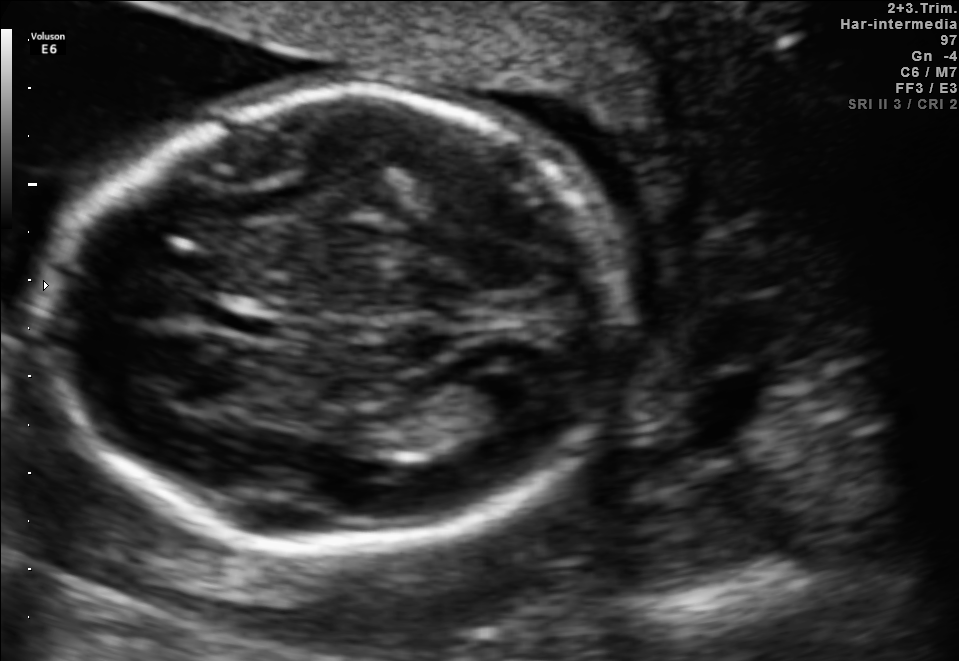
In this fetal brain, trans-ventricular plane, give the bounding box of the fetal head.

[41,81,646,560]